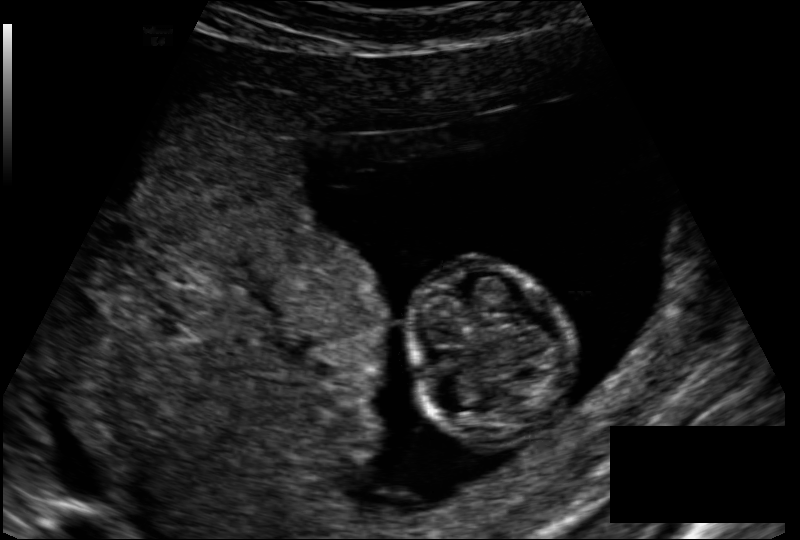
Measure the fetal head circumference shown in this ultrasound image. Image width: 102.1 mm.

Head circumference: 72.7 mm.